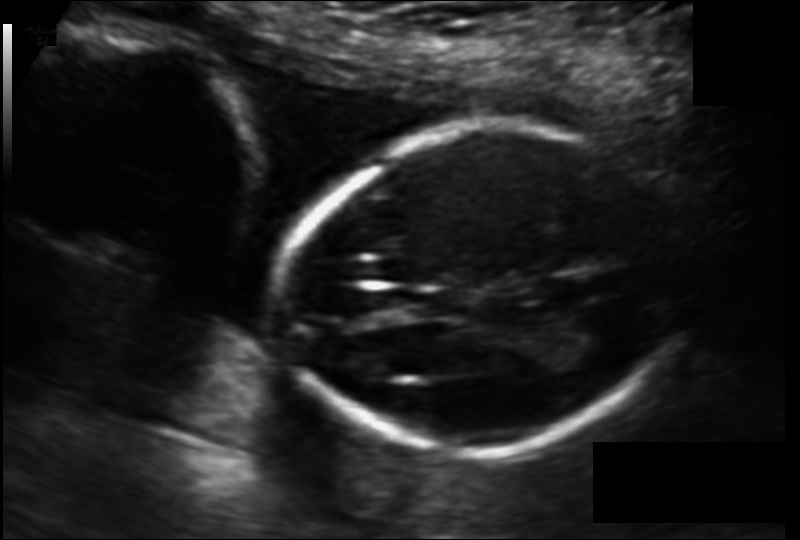
Estimate the fetal head circumference from this 2D ultrasound.

Head circumference: 156.4 mm (image width 102.9 mm).